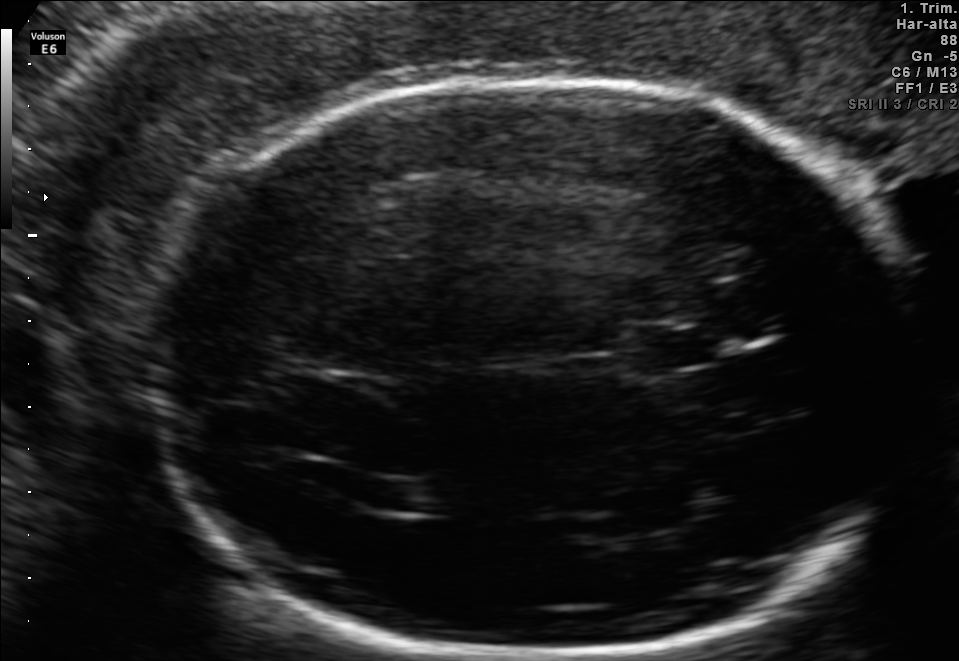
Fetal brain, trans-thalamic plane. Locate the lateral ventricle.

Lateral ventricle: [371,480,452,515]